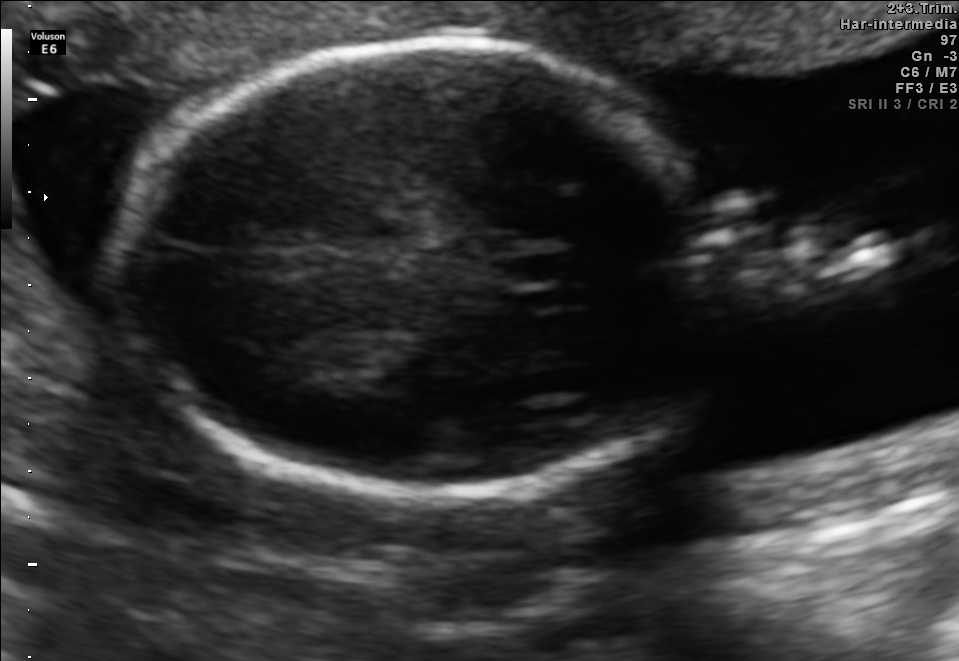
Fetal brain, trans-thalamic plane. Where is the fetal head?

Head bounding box: [112,44,735,489]